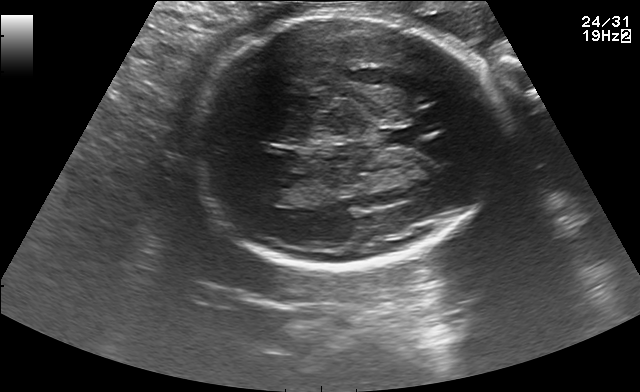
In this fetal brain, trans-thalamic plane, give the bounding box of the cavum septum pellucidum.

[380,124,417,148]